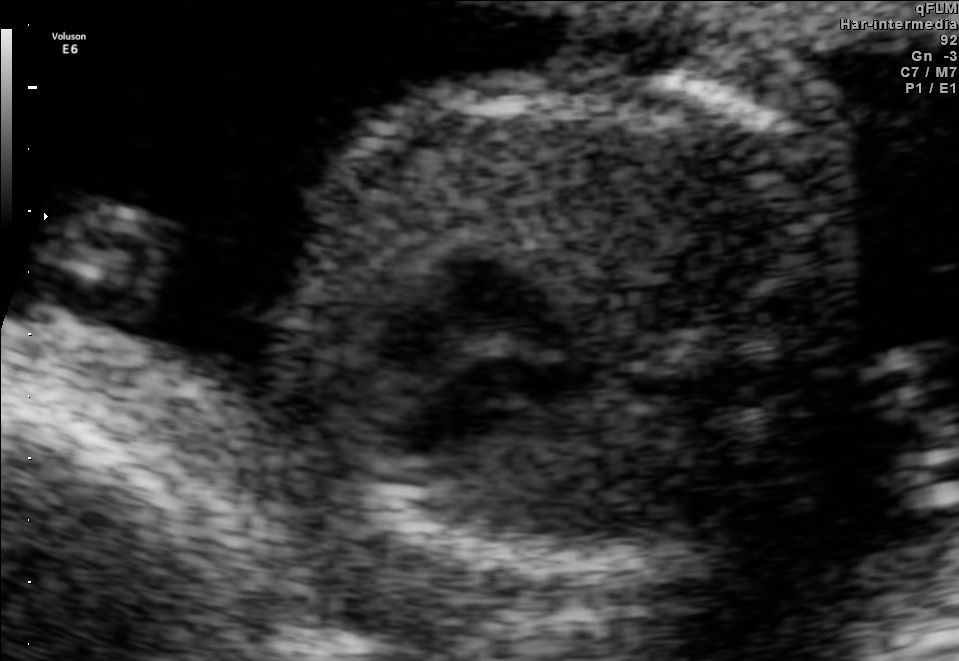
This is a 2D ultrasound frame. Does it show fetal abdomen, fetal brain, fetal femur, fetal thorax, maternal cervix, or other? If it's fetal brain and one of the three standard brain planes (trans-thalamic, trans-cerebellum, trans-ventricular), name which.

Fetal thorax